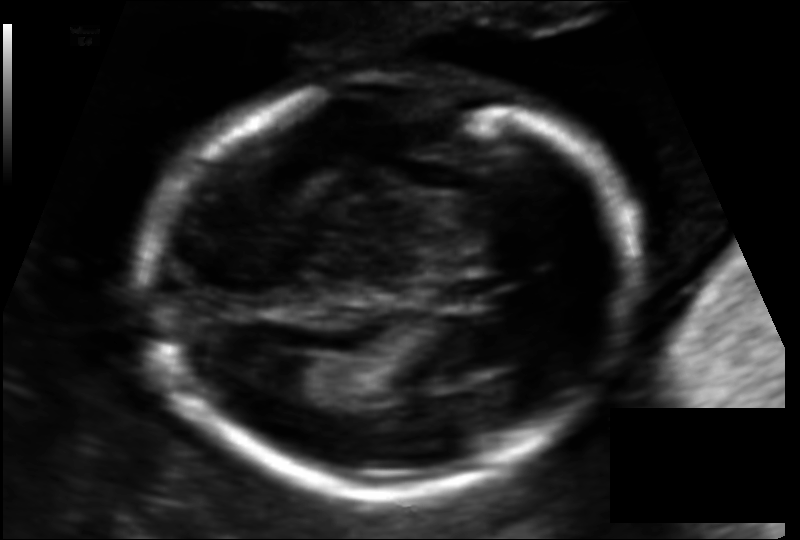
Fetal head ultrasound. Image width: 92.3 mm. Locate the fetal head.

Head: [143,76,635,490]